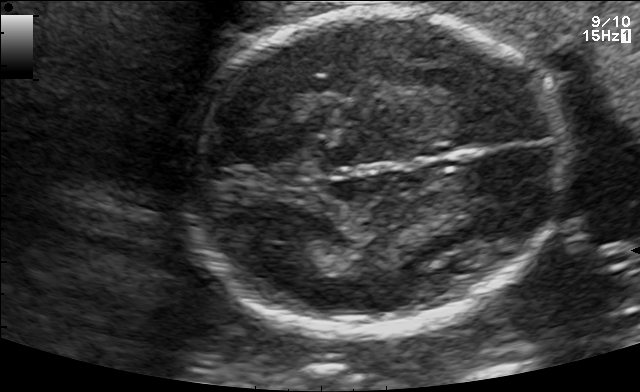
Fetal brain, trans-thalamic plane. Where is the fetal head?

Head bounding box: [181,10,570,330]